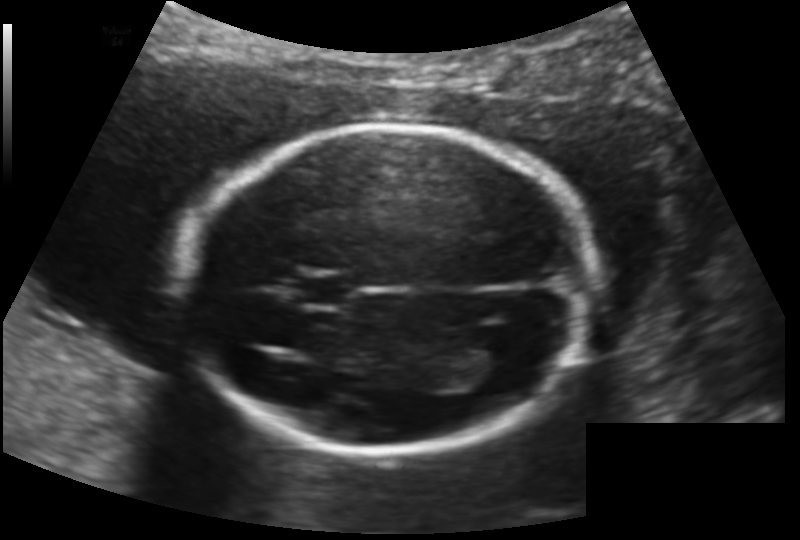
Fetal head ultrasound. Image width: 116.3 mm. Where is the cavum septum pellucidum?

CSP bounding box: [297,275,349,305]